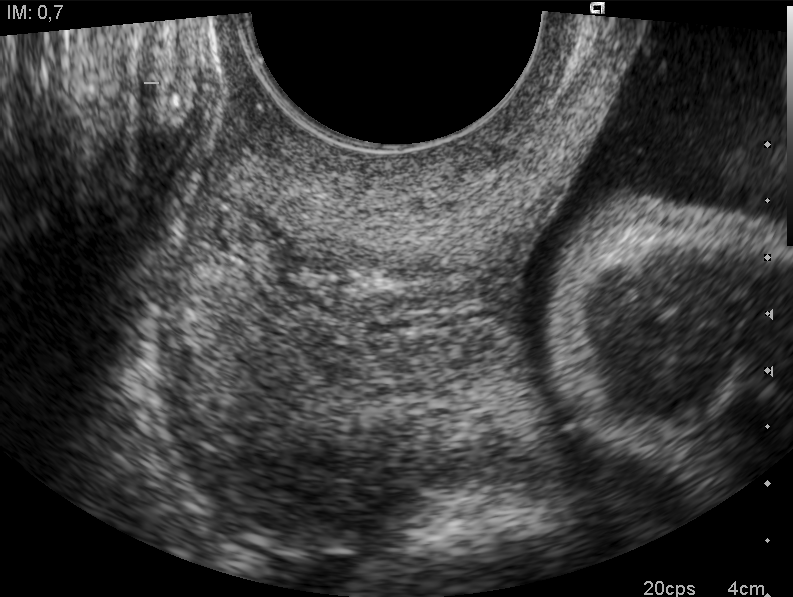
This is a 2D ultrasound frame. Does it show fetal abdomen, fetal brain, fetal femur, fetal thorax, maternal cervix, or other? If it's fetal brain and one of the three standard brain planes (trans-thalamic, trans-cerebellum, trans-ventricular), name which.

Maternal cervix